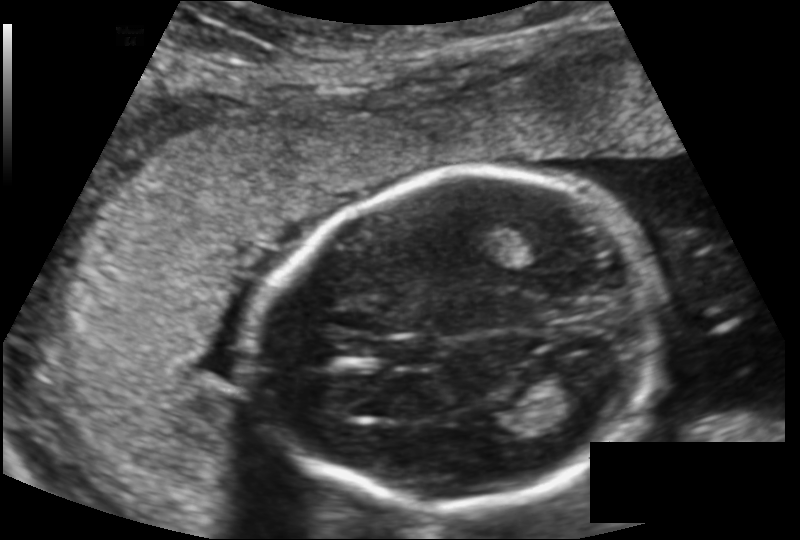
In this fetal head ultrasound, give the bounding box of the cavum septum pellucidum. Image width: 119.2 mm.

[384,334,443,369]